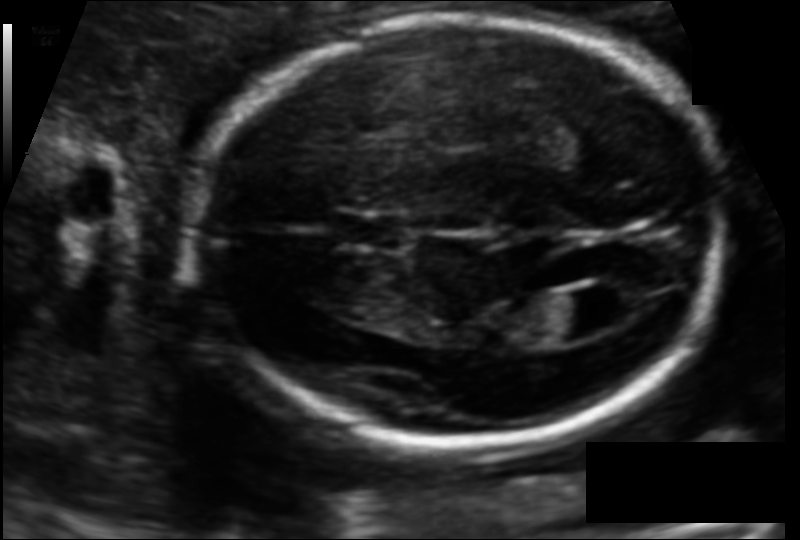
Measure the fetal head circumference shown in this ultrasound image. Image width: 90.0 mm.

Head circumference: 174.2 mm.